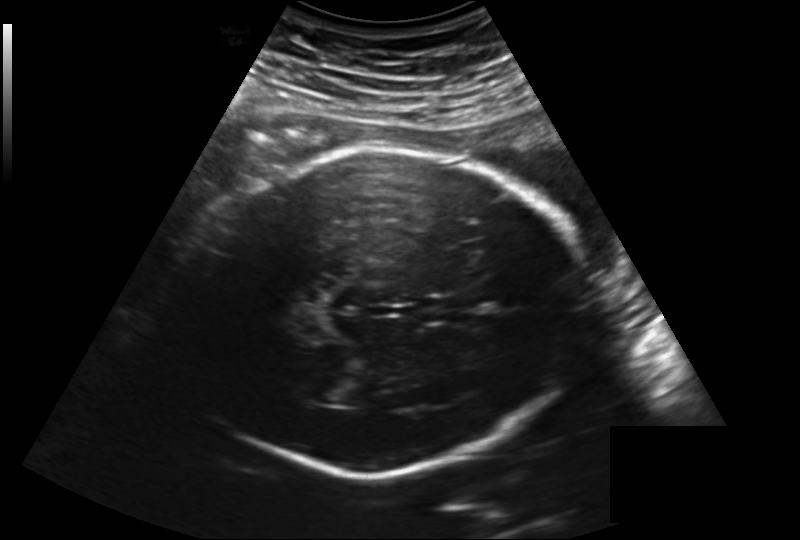
Estimate the fetal head circumference from this 2D ultrasound.

Head circumference: 260.4 mm (image width 175.2 mm).